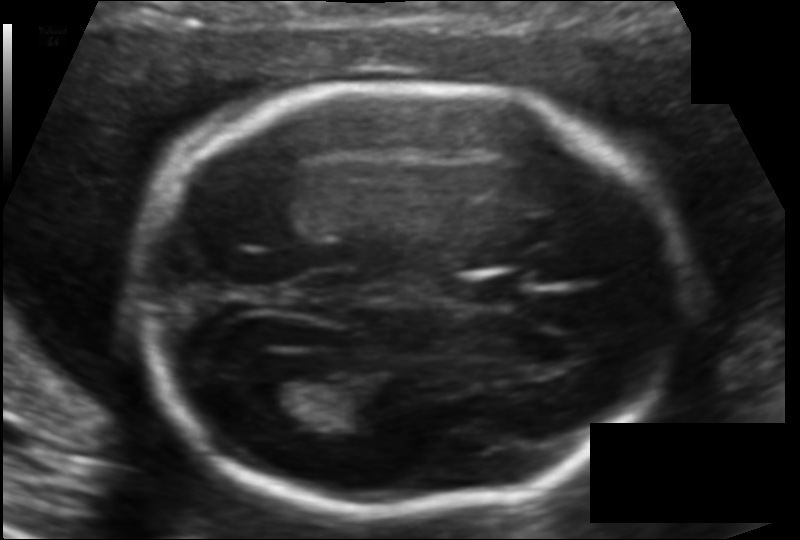
In this fetal head ultrasound, give the bounding box of the cavum septum pellucidum. Image width: 94.1 mm.

[464,268,535,311]